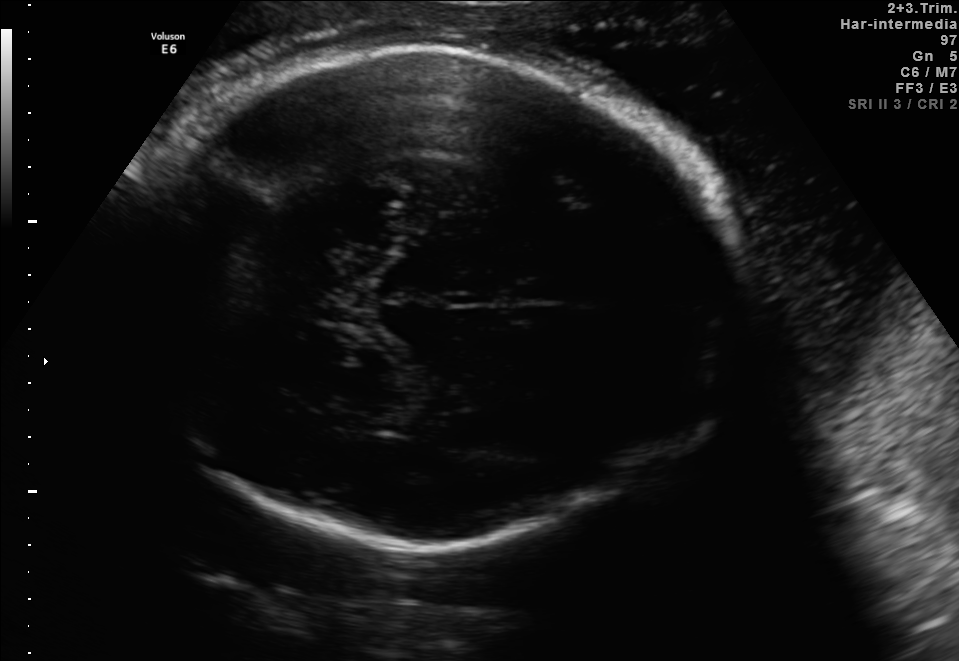
Fetal brain, trans-thalamic plane. Where is the fetal head?

Head bounding box: [111,45,742,546]